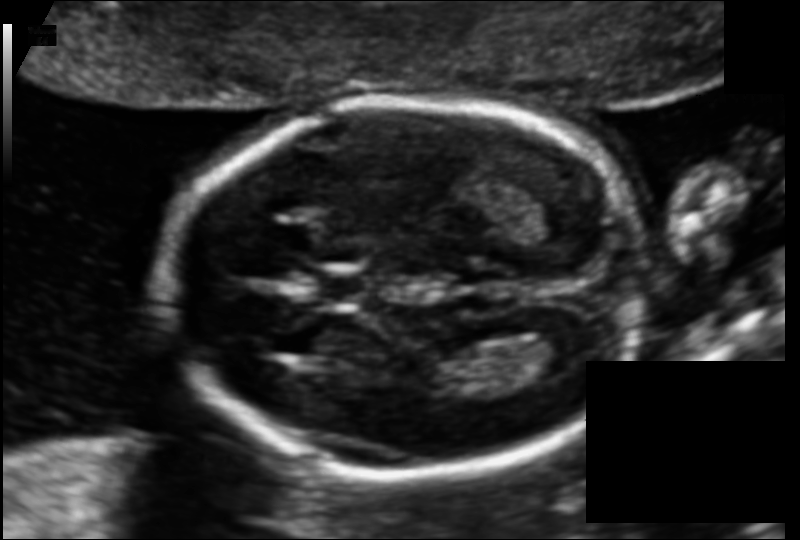
Fetal head ultrasound. Image width: 87.9 mm. Where is the lateral ventricle?

Lateral ventricle bounding box: [512,315,591,384]